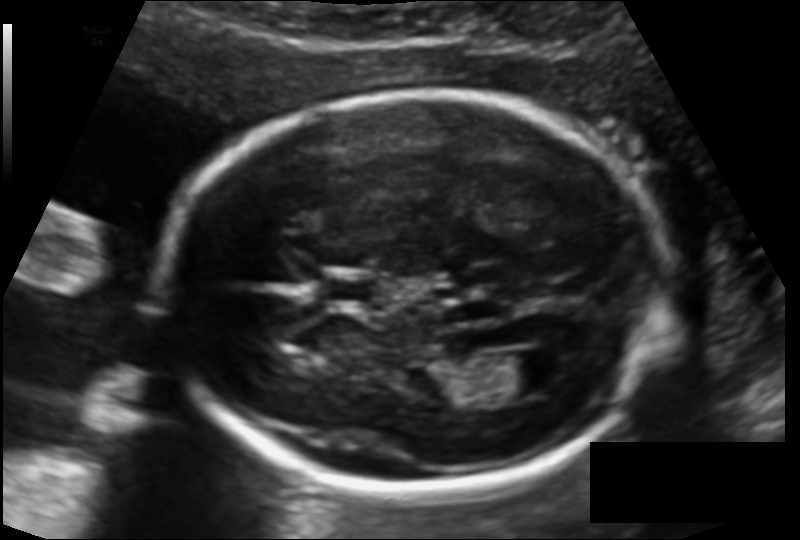
What is the fetal head circumference? Image width is 101.2 mm.

181.7 mm